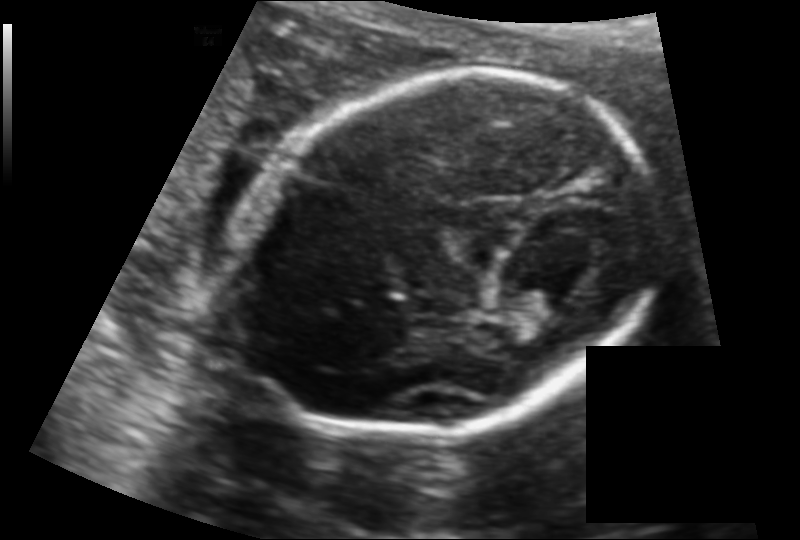
Fetal head ultrasound. Image width: 103.7 mm. Where is the fetal head?

Head bounding box: [222,70,652,437]